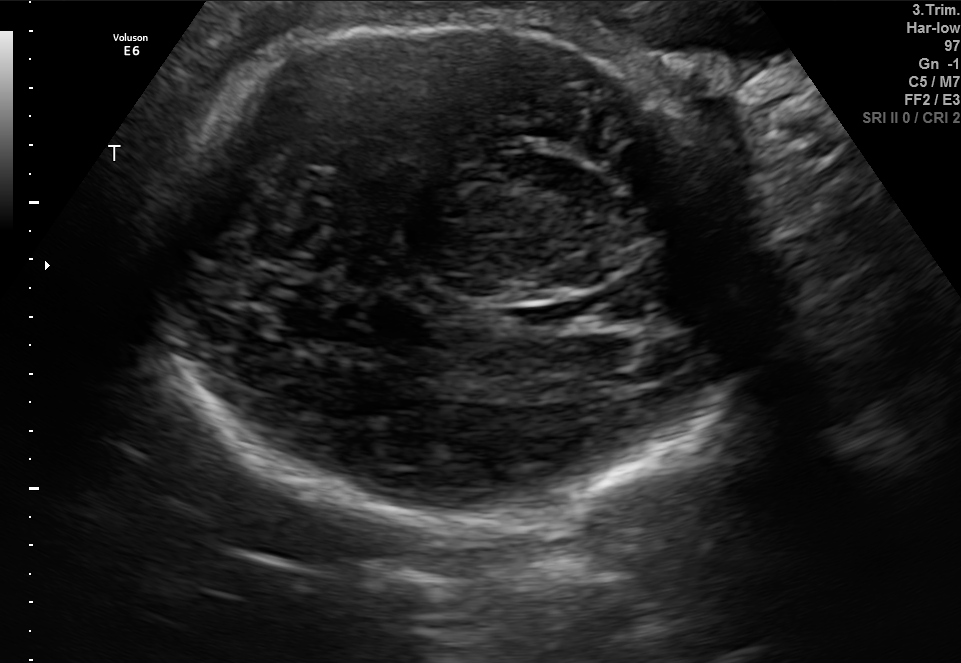
In this fetal brain, trans-thalamic plane, give the bounding box of the fetal head.

[160,16,751,531]